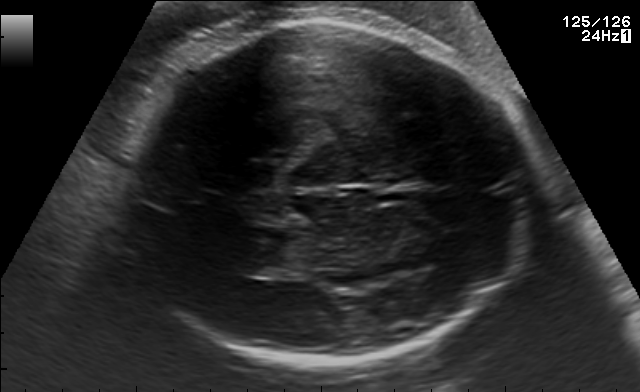
Fetal brain, trans-thalamic plane. Locate the fetal head and, if visible, the cavum septum pellucidum (CSP) and lateral ventricle (LV). Give bounding boxes as [x1,y1,x2,y2].

Head: [116,21,532,358]